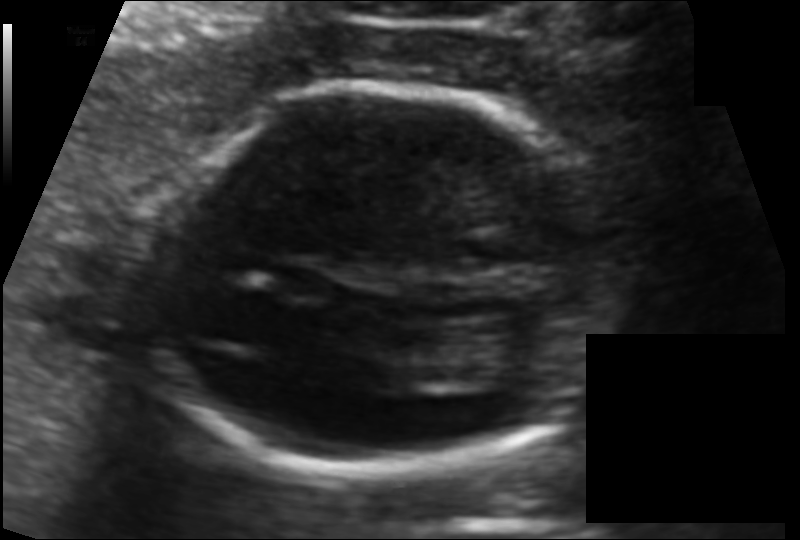
Fetal head ultrasound. Image width: 80.1 mm. Locate the fetal head and, if visible, the cavum septum pellucidum (CSP) and lateral ventricle (LV). Give bounding boxes as [x1,y1,x2,y2].

Head: [143,86,612,474]